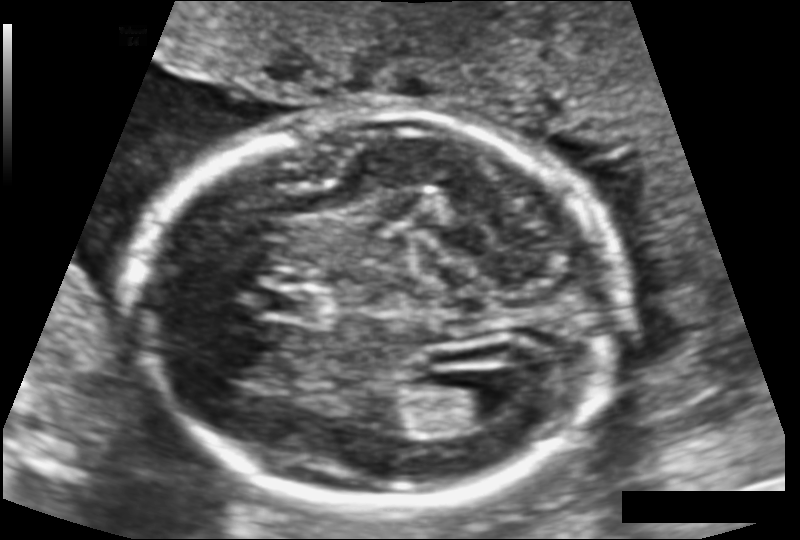
Estimate the fetal head circumference from this 2D ultrasound.

Head circumference: 179.0 mm (image width 99.5 mm).